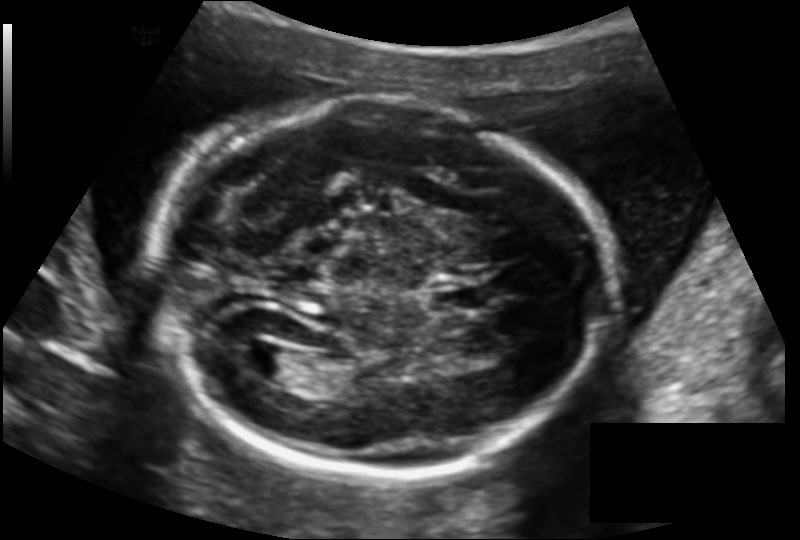
Fetal head ultrasound. Image width: 116.1 mm. Where is the lateral ventricle?

Lateral ventricle bounding box: [234,337,295,384]